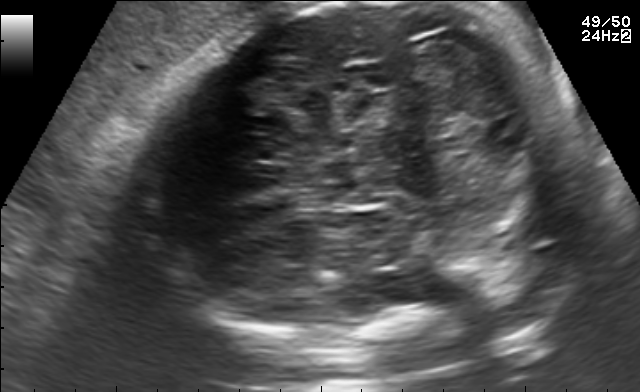
Identify the standard plane in this ultrasound image: fetal abdomen, fetal brain, fetal femur, fetal thorax, maternal cervix, or other. If it's fetal brain and one of the three standard brain planes (trans-thalamic, trans-cerebellum, trans-ventricular), name which.

Fetal brain (trans-cerebellum plane)